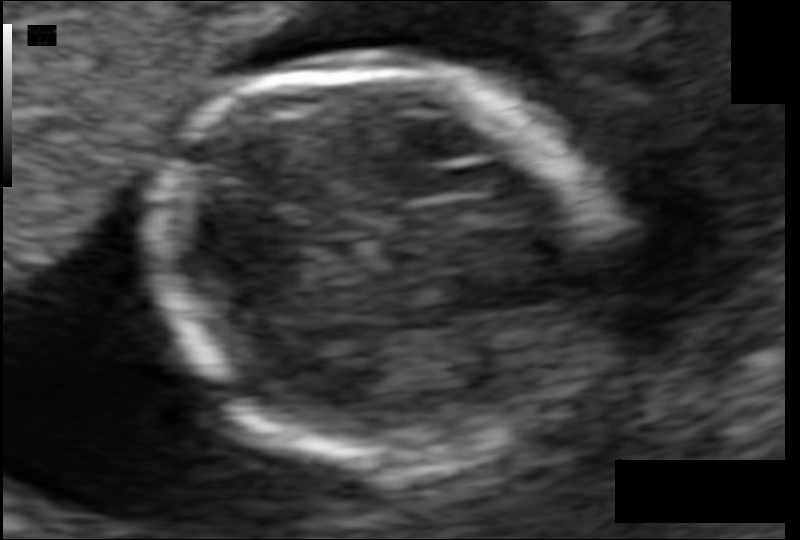
Fetal head ultrasound. Image width: 58.1 mm. Locate the fetal head and, if visible, the cavum septum pellucidum (CSP) and lateral ventricle (LV). Give bounding boxes as [x1,y1,x2,y2].

Head: [152,66,606,451]